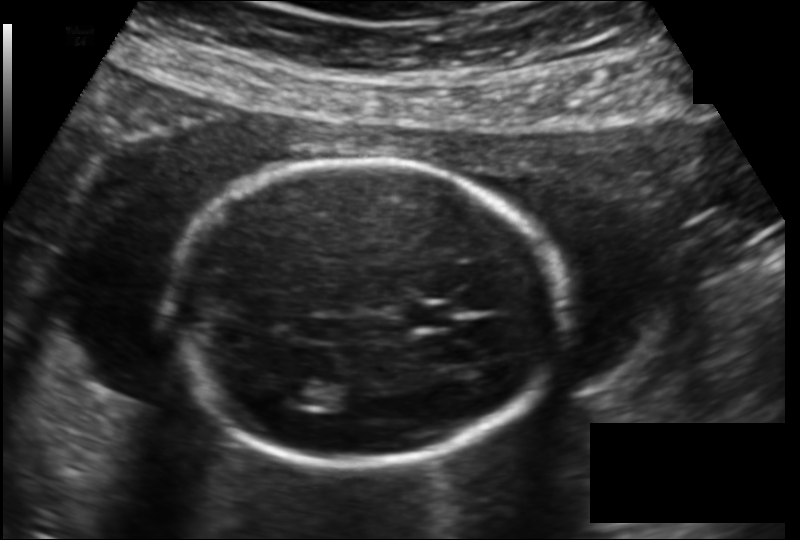
Fetal head ultrasound. Image width: 119.1 mm. Locate the cavum septum pellucidum.

CSP: [408,305,452,327]